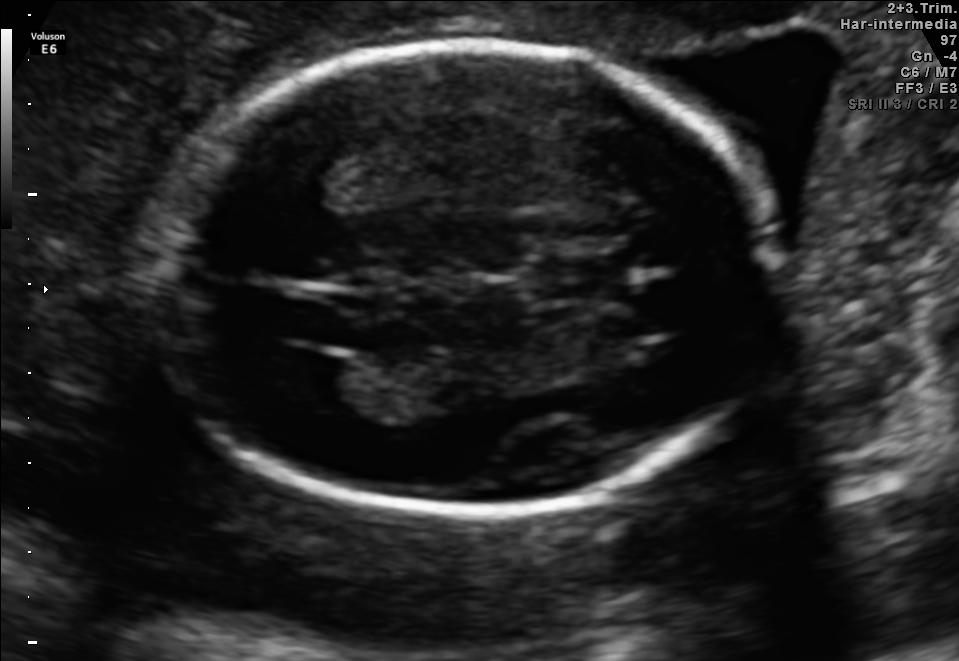
Fetal brain, trans-ventricular plane. Locate the fetal head and, if visible, the cavum septum pellucidum (CSP) and lateral ventricle (LV). Give bounding boxes as [x1,y1,x2,y2].

Head: [144,37,797,520]
CSP: [541,259,624,298]
Lateral ventricle: [276,350,351,401]